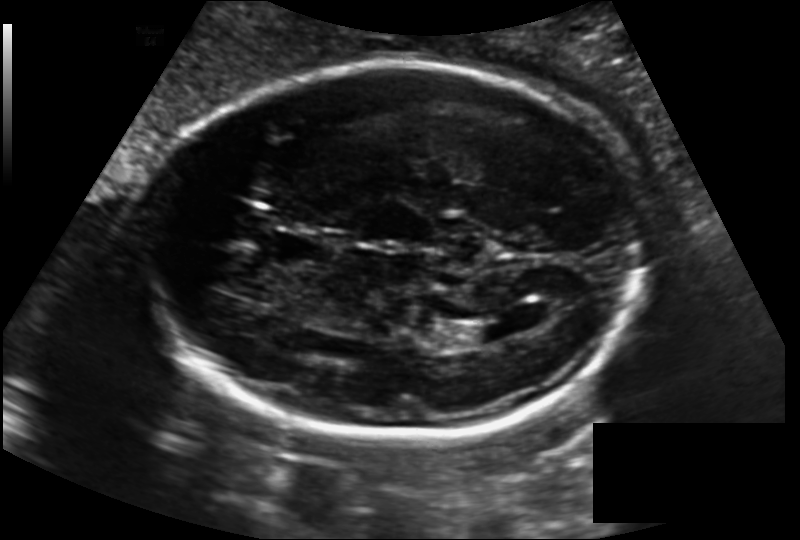
What is the fetal head circumference? Image width is 130.6 mm.

231.9 mm